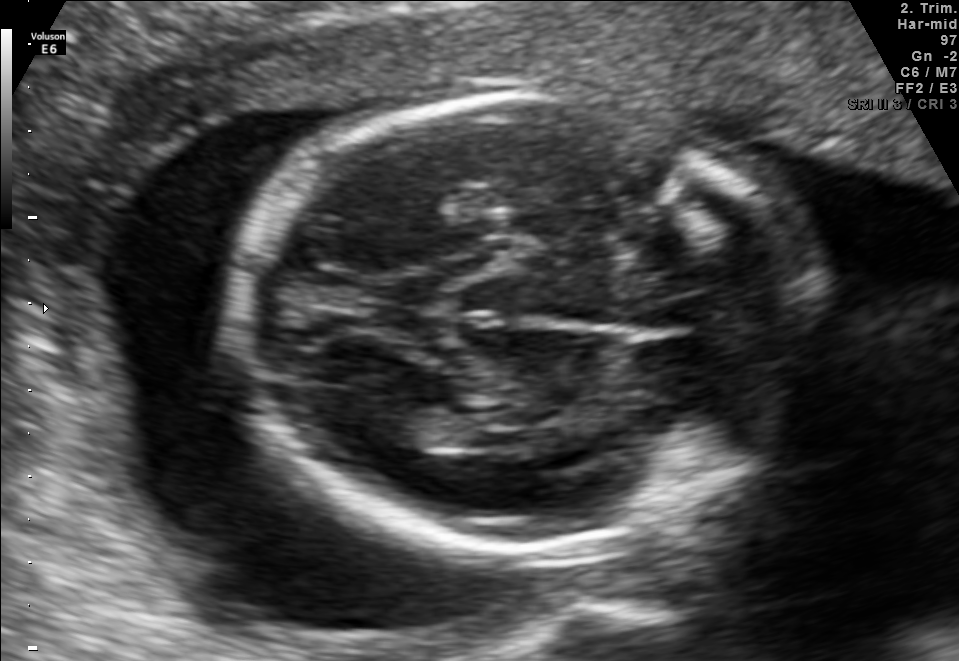
Fetal brain, trans-thalamic plane. Give [x1,y1,x2,y2] bounding boxes for each visible structure among: fetal head, CSP, LV.

Head: [225,96,832,547]
Lateral ventricle: [358,392,457,453]